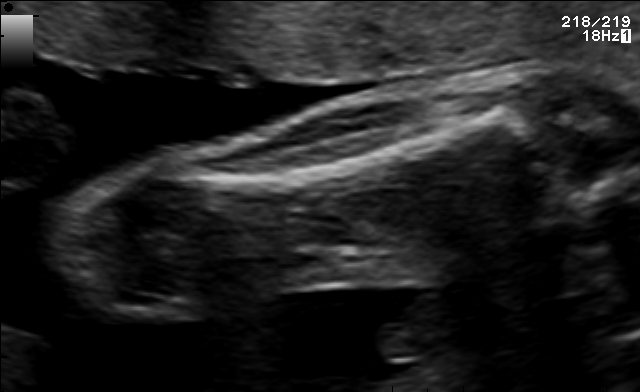
Which standard ultrasound plane is shown: fetal abdomen, fetal brain, fetal femur, fetal thorax, maternal cervix, or other? If it's fetal brain and one of the three standard brain planes (trans-thalamic, trans-cerebellum, trans-ventricular), name which.

Fetal femur